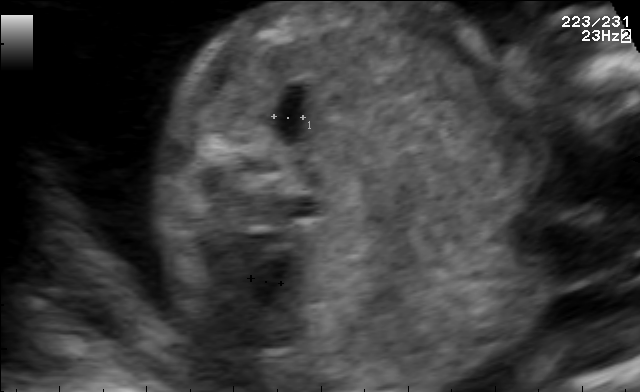
Which standard ultrasound plane is shown: fetal abdomen, fetal brain, fetal femur, fetal thorax, maternal cervix, or other? If it's fetal brain and one of the three standard brain planes (trans-thalamic, trans-cerebellum, trans-ventricular), name which.

Other